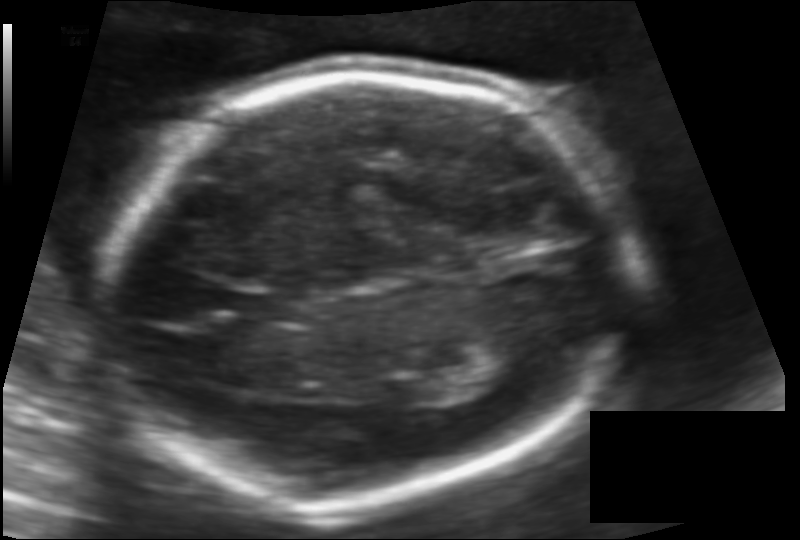
Fetal head ultrasound. Image width: 93.5 mm. Locate the fetal head and, if visible, the cavum septum pellucidum (CSP) and lateral ventricle (LV). Give bounding boxes as [x1,y1,x2,y2].

Head: [101,74,624,498]